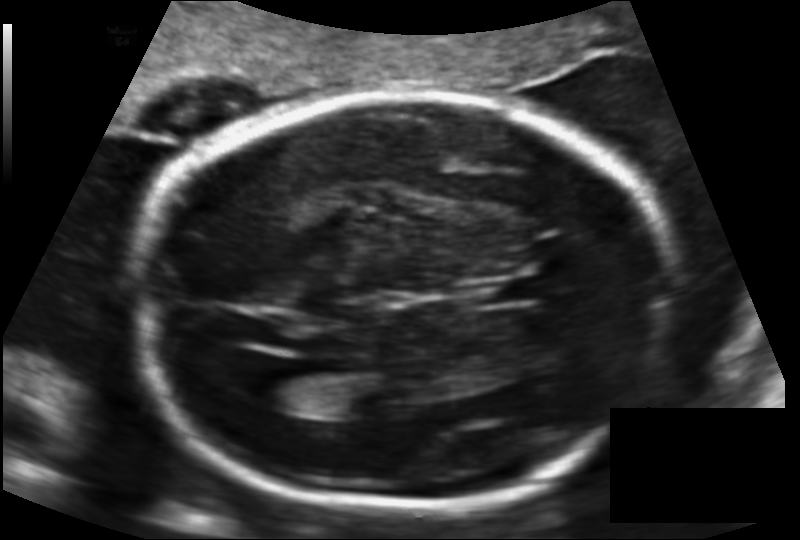
In this fetal head ultrasound, give the bounding box of the fetal head. Image width: 113.0 mm.

[131,96,677,508]